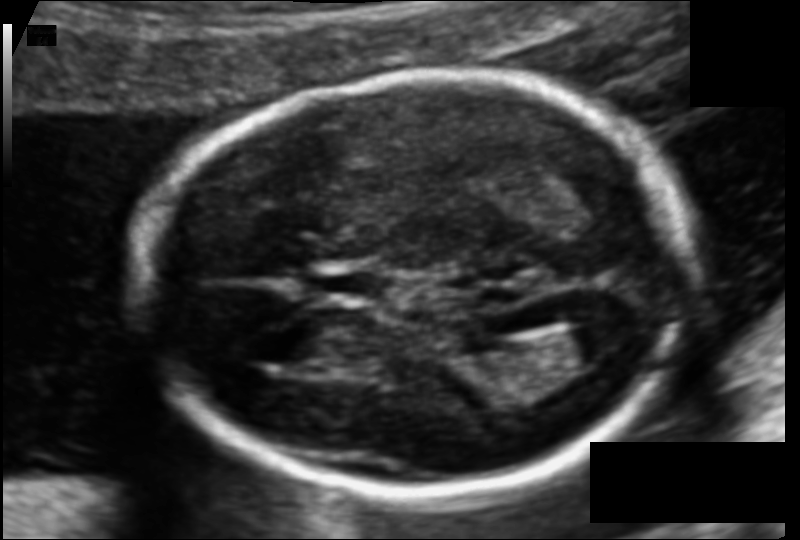
In this fetal head ultrasound, give the bounding box of the cavum septum pellucidum. Image width: 83.7 mm.

[315,270,382,297]